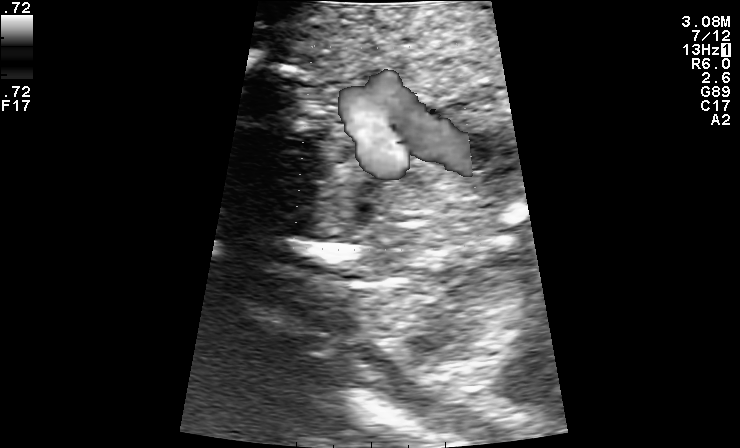
Which standard ultrasound plane is shown: fetal abdomen, fetal brain, fetal femur, fetal thorax, maternal cervix, or other? If it's fetal brain and one of the three standard brain planes (trans-thalamic, trans-cerebellum, trans-ventricular), name which.

Other